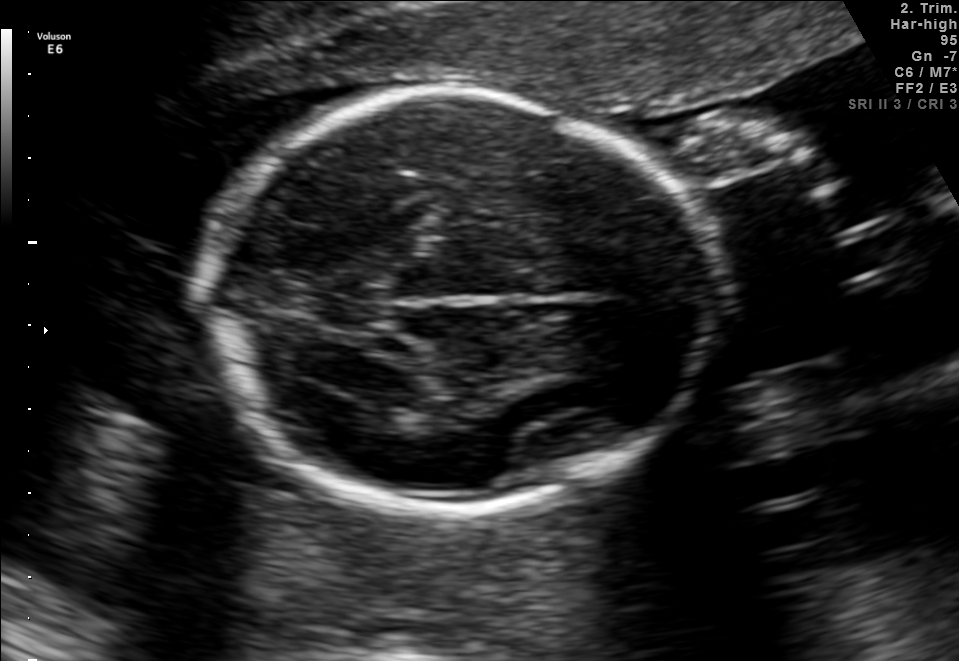
In this fetal brain, trans-thalamic plane, give the bounding box of the fetal head.

[202,93,711,508]